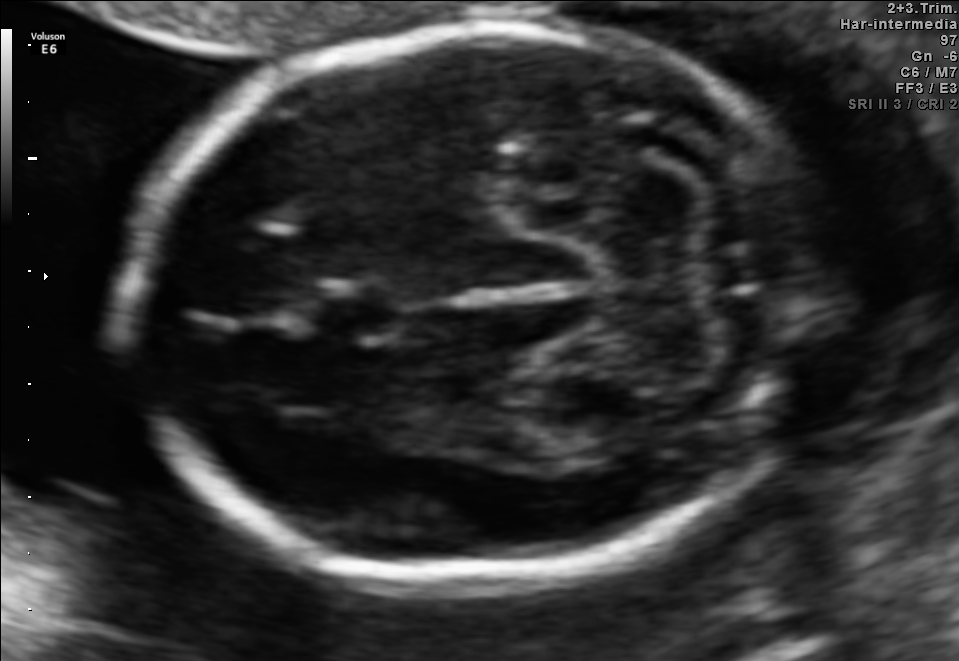
In this fetal brain, trans-cerebellum plane, give bounding boxes for the head outline, cavum septum pellucidum (CSP), and lateral ventricle (LV), where visible.

Head: [124,20,817,583]
CSP: [308,281,404,347]